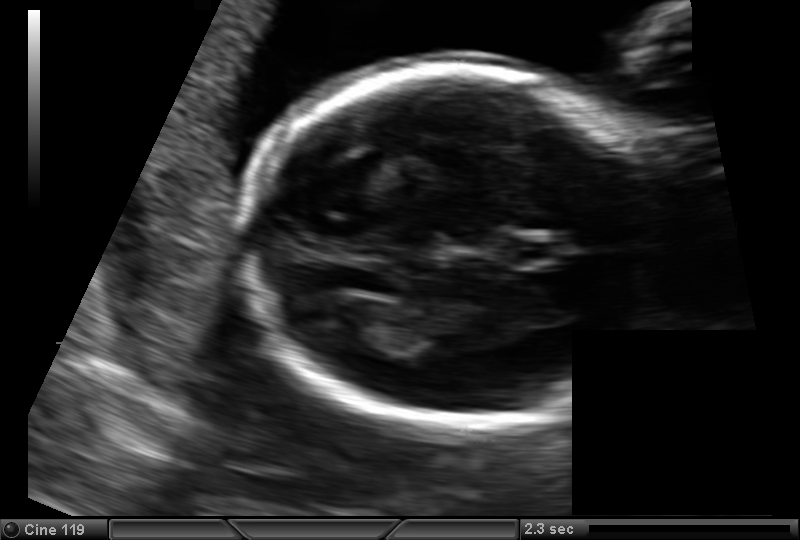
What is the fetal head circumference? Image width is 103.2 mm.

168.4 mm